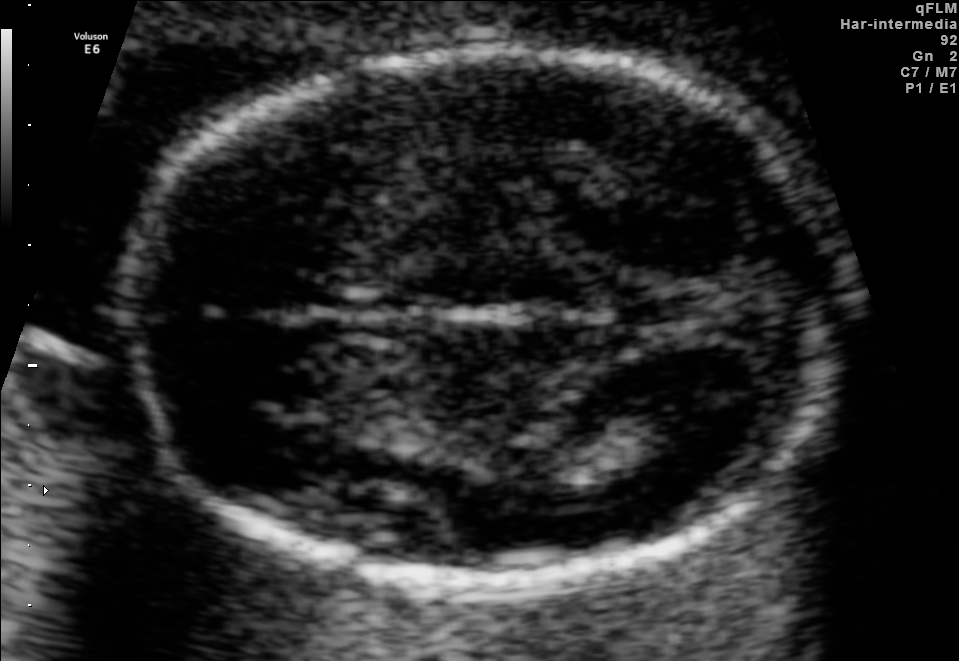
Fetal brain, trans-thalamic plane. Locate the fetal head.

Head: [124,52,841,577]